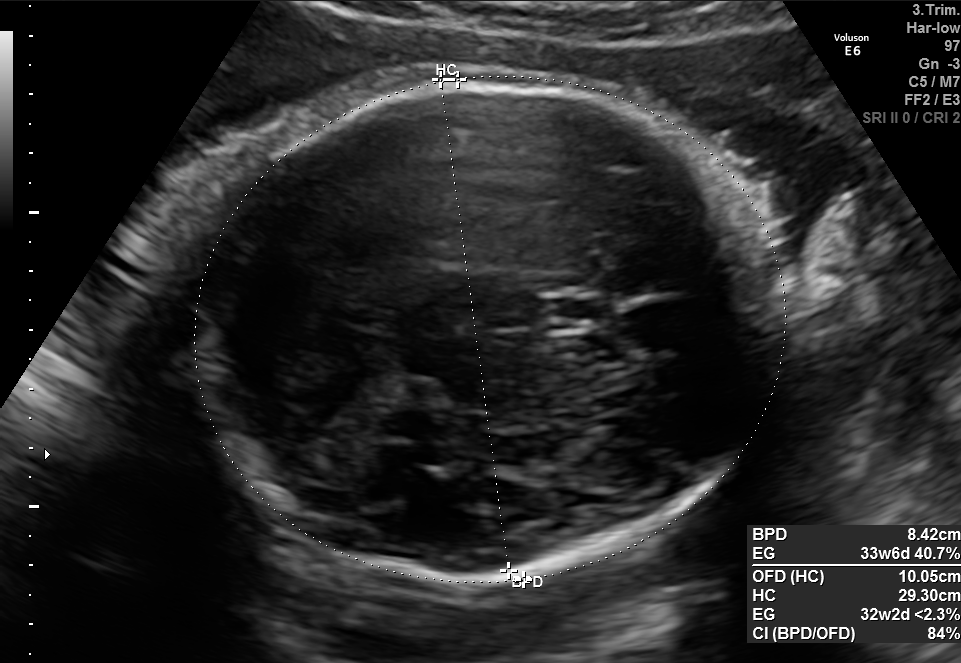
Fetal brain, trans-thalamic plane. Locate the cavum septum pellucidum.

CSP: [540,294,616,331]